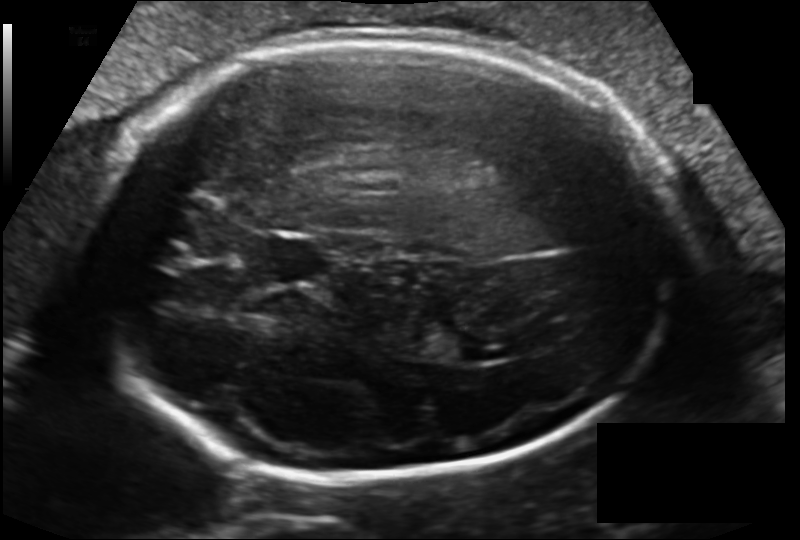
In this fetal head ultrasound, give bounding boxes for the head outline, cavum septum pellucidum (CSP), and lateral ventricle (LV), where visible. Image width: 129.6 mm.

Head: [90,36,677,478]
CSP: [246,230,331,288]